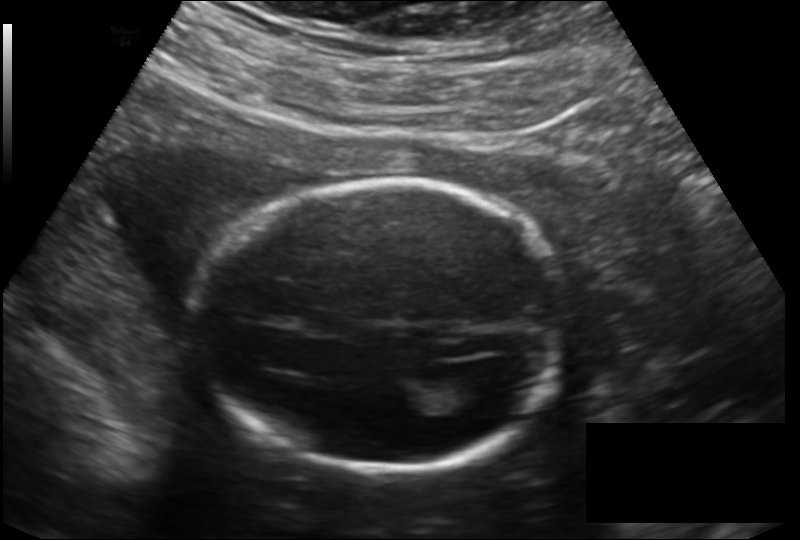
Fetal head ultrasound. Image width: 133.1 mm. Locate the fetal head.

Head: [200,181,565,473]